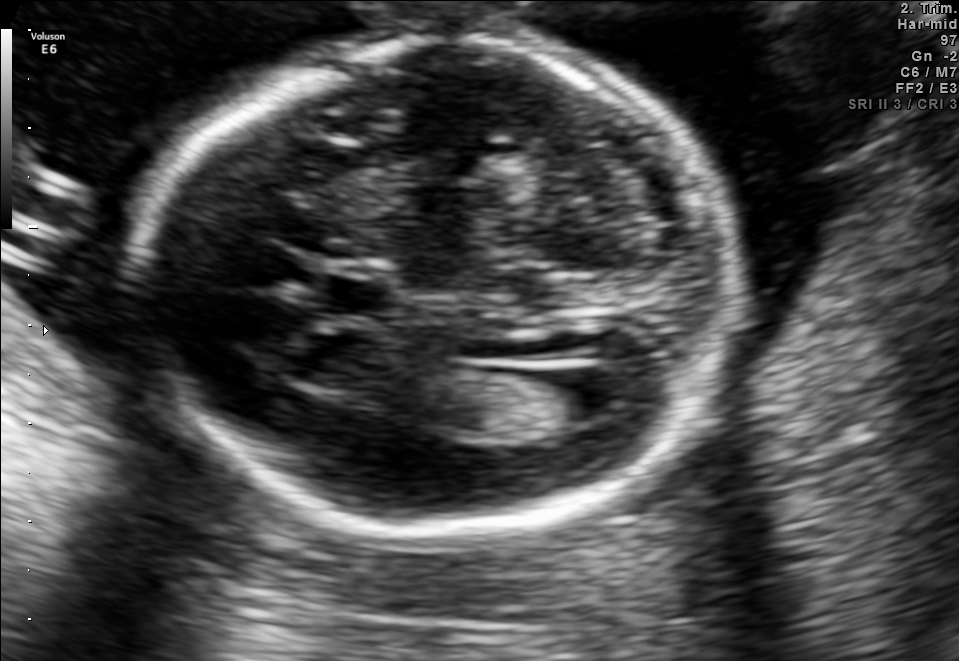
Fetal brain, trans-ventricular plane. Where is the fetal head?

Head bounding box: [134,32,743,541]